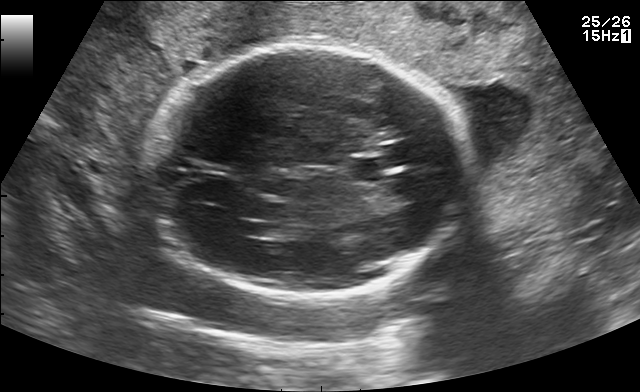
In this fetal brain, trans-ventricular plane, give the bounding box of the fetal head.

[138,38,479,305]